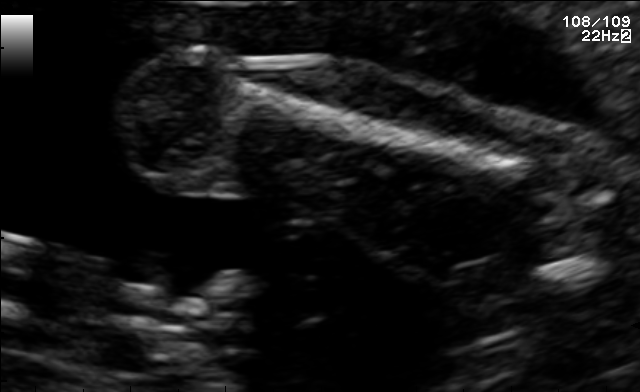
This is a 2D ultrasound frame. Does it show fetal abdomen, fetal brain, fetal femur, fetal thorax, maternal cervix, or other? If it's fetal brain and one of the three standard brain planes (trans-thalamic, trans-cerebellum, trans-ventricular), name which.

Fetal femur